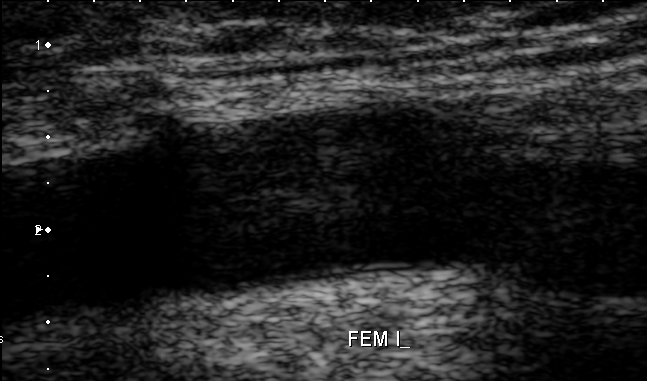
Identify the standard plane in this ultrasound image: fetal abdomen, fetal brain, fetal femur, fetal thorax, maternal cervix, or other. If it's fetal brain and one of the three standard brain planes (trans-thalamic, trans-cerebellum, trans-ventricular), name which.

Other